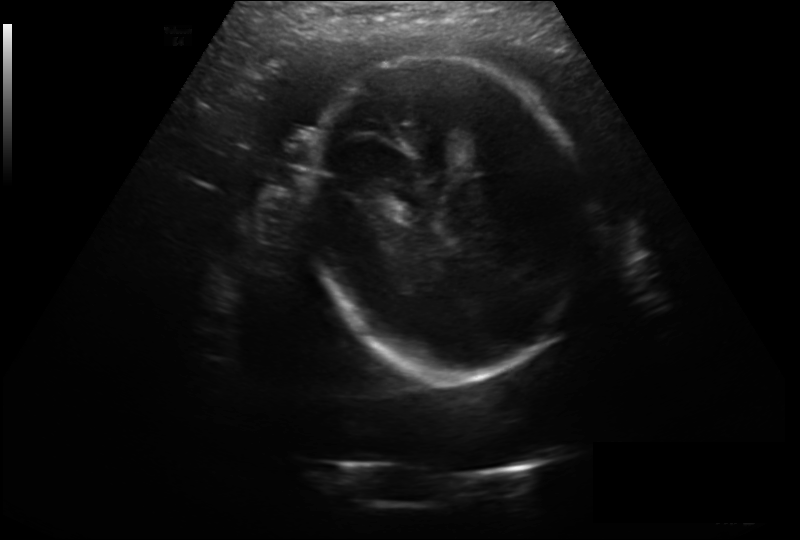
Fetal head ultrasound. Image width: 197.0 mm. Locate the fetal head.

Head: [308,58,589,379]